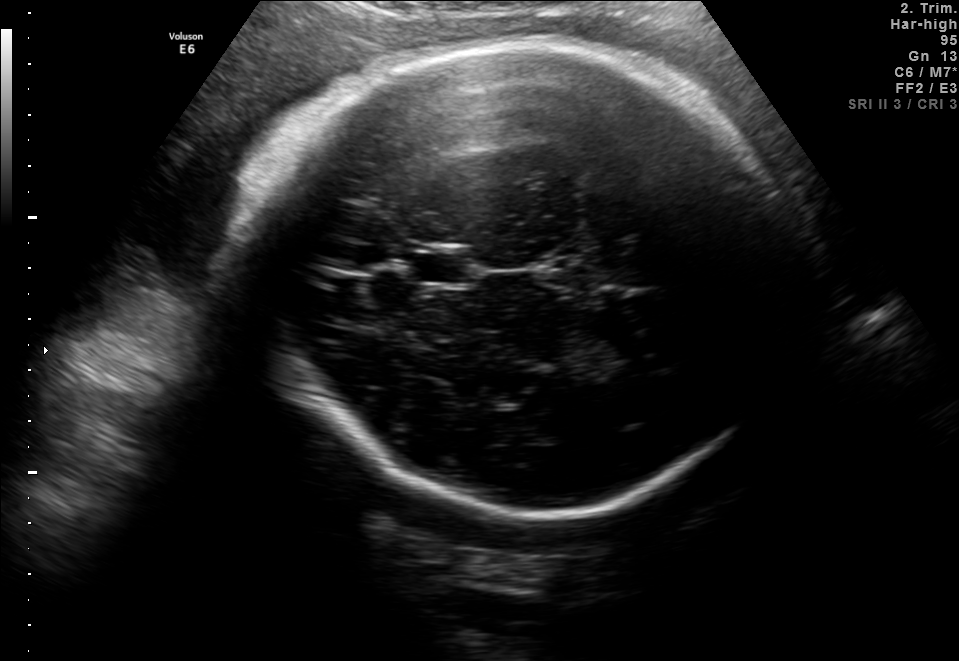
Which standard ultrasound plane is shown: fetal abdomen, fetal brain, fetal femur, fetal thorax, maternal cervix, or other? If it's fetal brain and one of the three standard brain planes (trans-thalamic, trans-cerebellum, trans-ventricular), name which.

Fetal brain (trans-thalamic plane)